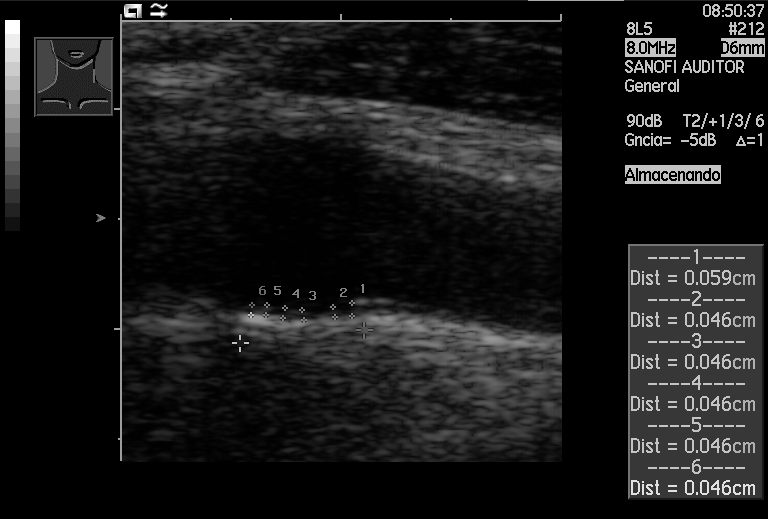
Identify the standard plane in this ultrasound image: fetal abdomen, fetal brain, fetal femur, fetal thorax, maternal cervix, or other. If it's fetal brain and one of the three standard brain planes (trans-thalamic, trans-cerebellum, trans-ventricular), name which.

Other